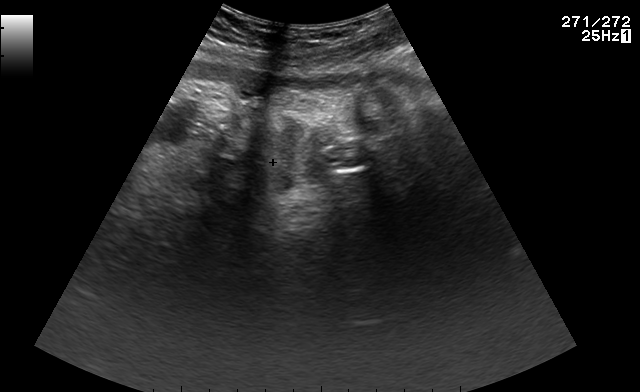
Identify the standard plane in this ultrasound image: fetal abdomen, fetal brain, fetal femur, fetal thorax, maternal cervix, or other. If it's fetal brain and one of the three standard brain planes (trans-thalamic, trans-cerebellum, trans-ventricular), name which.

Other